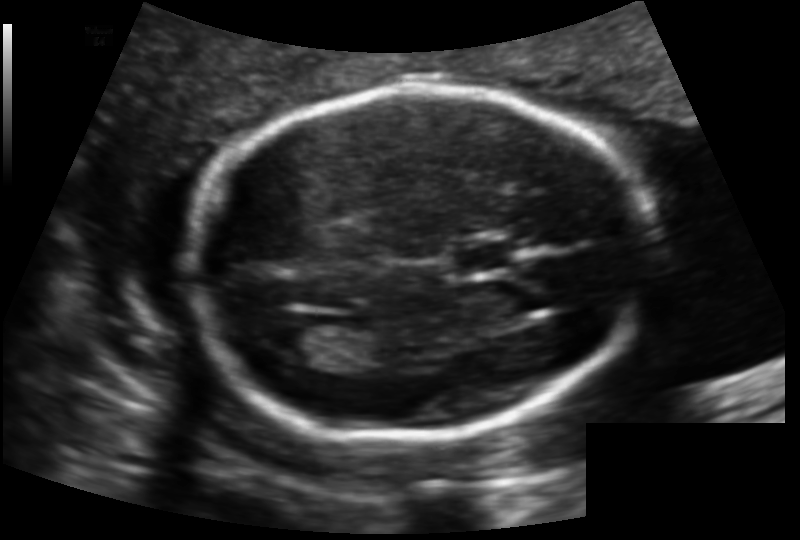
What is the fetal head circumference? Image width is 103.4 mm.

169.7 mm